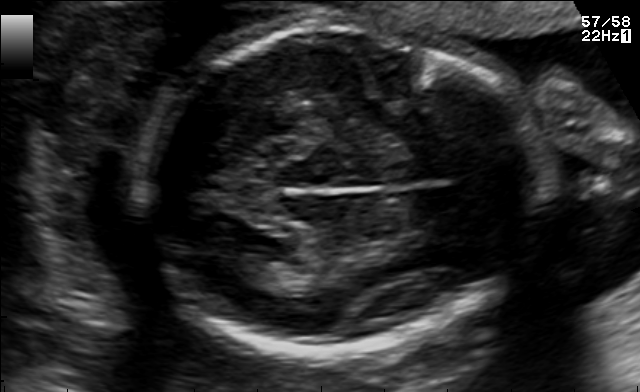
Fetal brain, trans-thalamic plane. Where is the fetal head?

Head bounding box: [141,23,541,352]